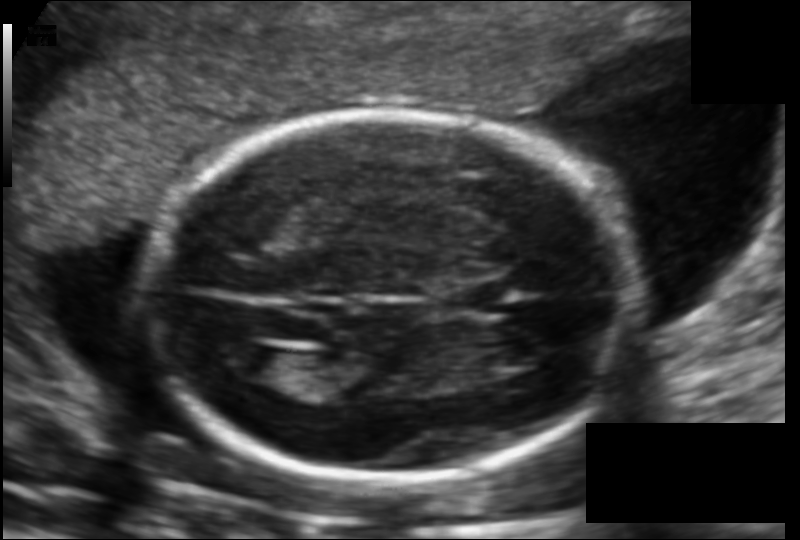
Fetal head ultrasound. Image width: 98.4 mm. Give [x1,y1,x2,y2] bounding boxes for each visible structure among: fetal head, CSP, LV.

Head: [144,113,631,481]
CSP: [438,278,501,321]
Lateral ventricle: [215,336,286,387]